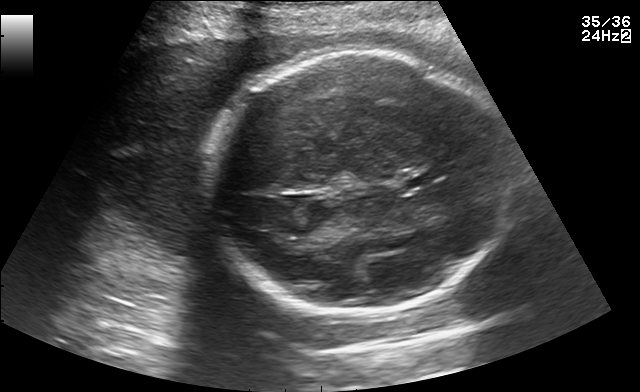
In this fetal brain, trans-thalamic plane, give the bounding box of the fetal head.

[206,49,509,312]